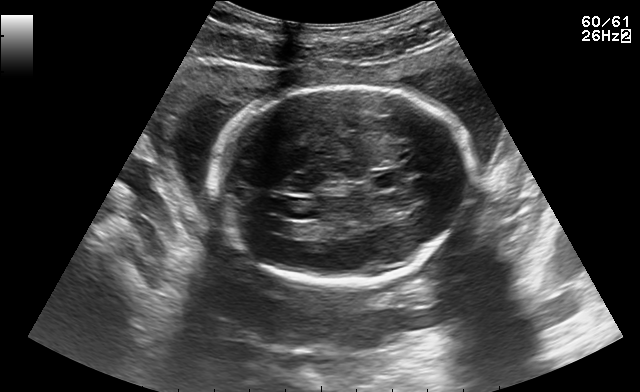
In this fetal brain, trans-ventricular plane, give the bounding box of the fetal head.

[205,84,472,286]